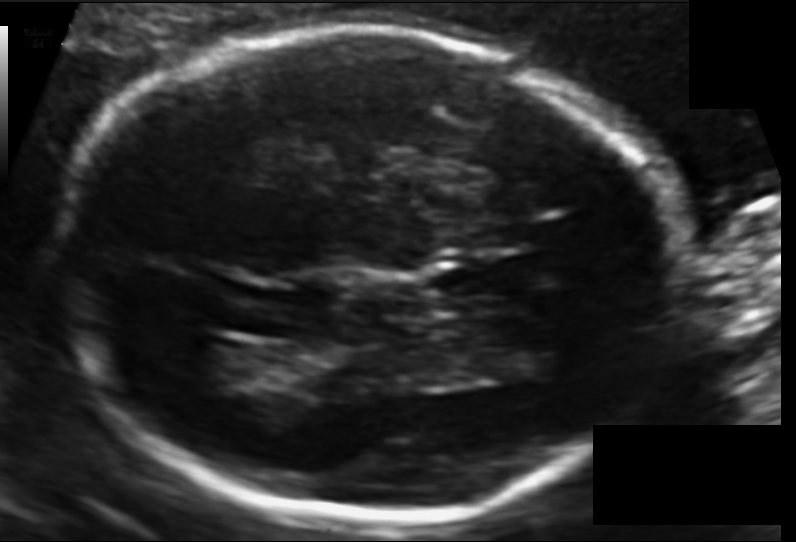
Fetal head ultrasound. Image width: 95.4 mm. Where is the lateral ventricle?

Lateral ventricle bounding box: [164,330,251,388]